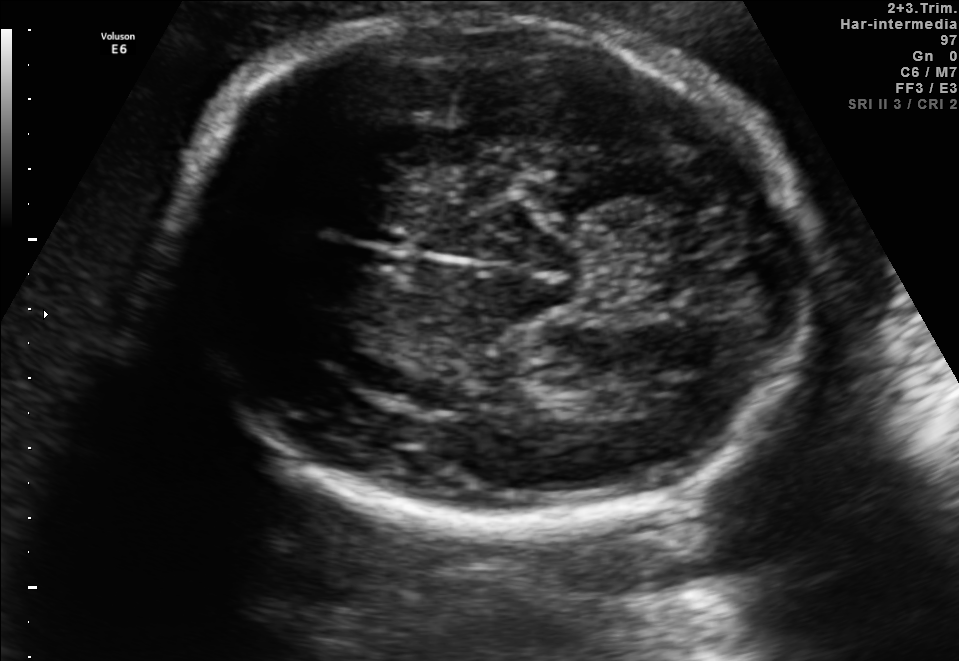
In this fetal brain, trans-thalamic plane, give the bounding box of the fetal head.

[170,15,809,524]